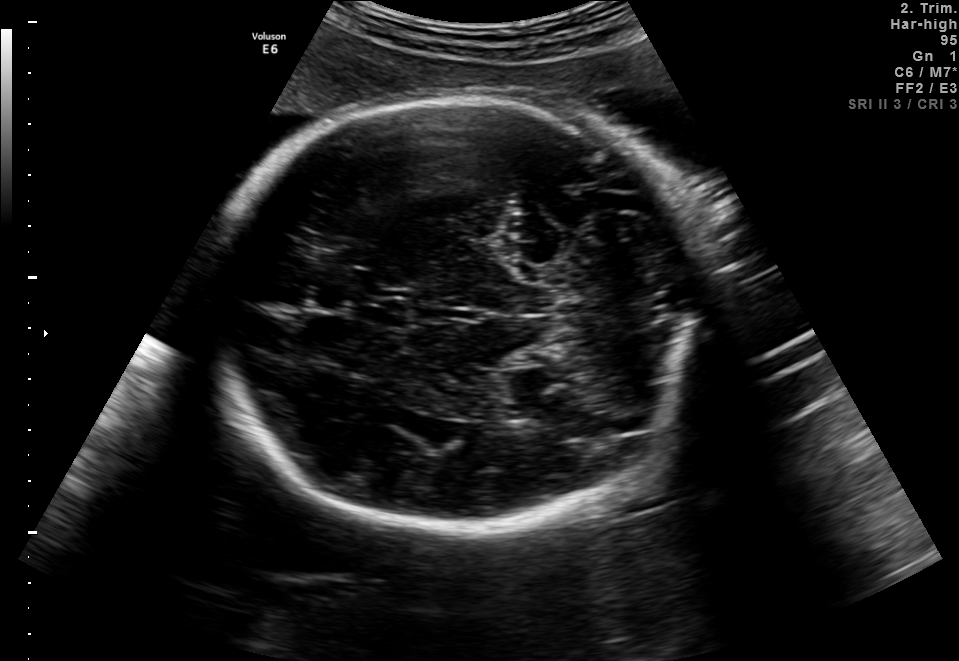
Fetal brain, trans-thalamic plane. Locate the cavum septum pellucidum.

CSP: [366,301,408,327]